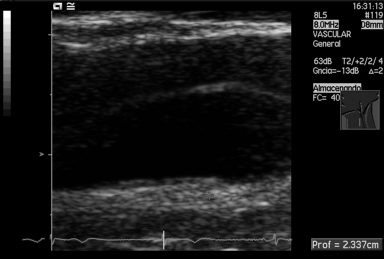
Identify the standard plane in this ultrasound image: fetal abdomen, fetal brain, fetal femur, fetal thorax, maternal cervix, or other. If it's fetal brain and one of the three standard brain planes (trans-thalamic, trans-cerebellum, trans-ventricular), name which.

Other